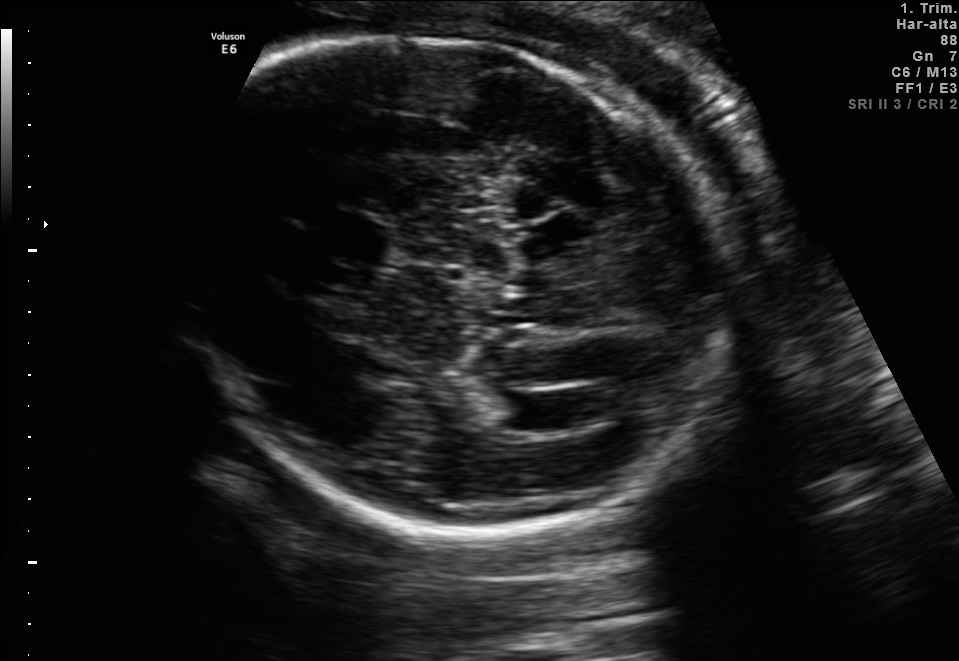
Fetal brain, trans-ventricular plane. Give [x1,y1,x2,y2] bounding boxes for each visible structure among: fetal head, CSP, LV.

Head: [155,28,758,545]
CSP: [336,213,398,267]
Lateral ventricle: [503,394,568,430]